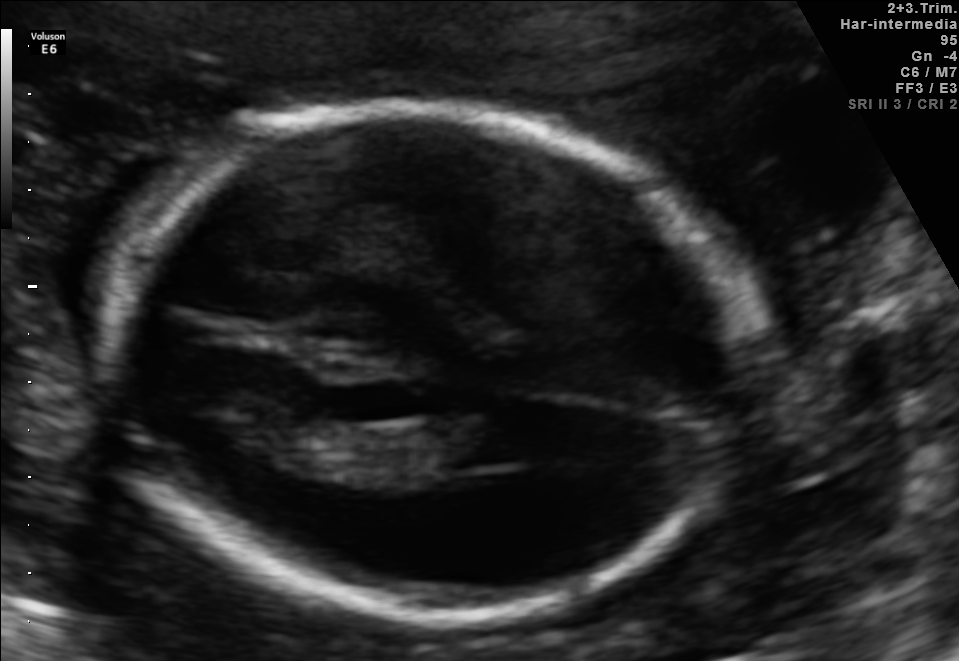
In this fetal brain, trans-thalamic plane, give the bounding box of the fetal head.

[102,109,757,618]